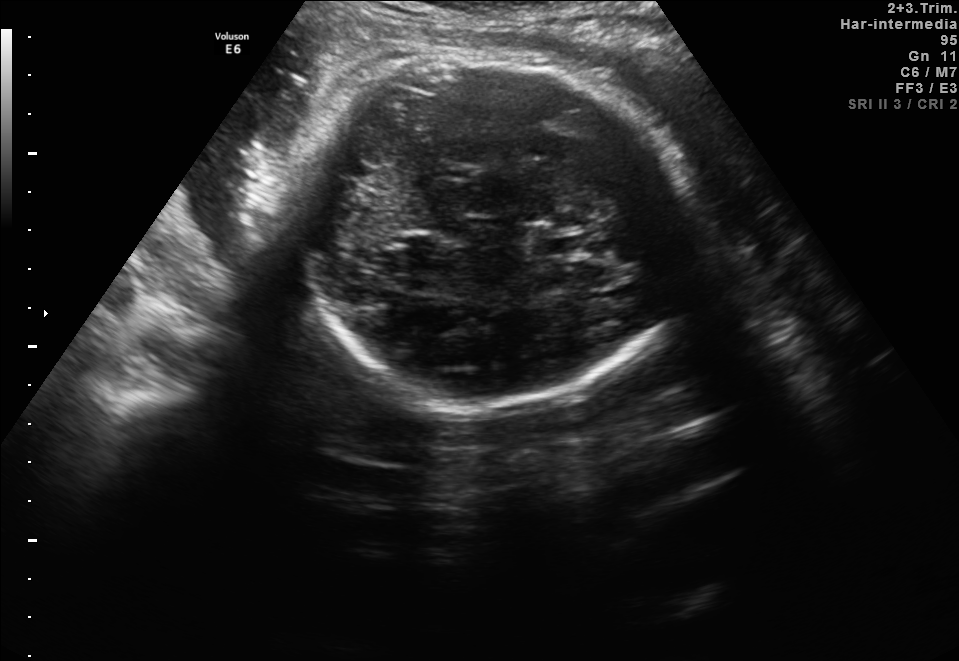
Fetal brain, trans-thalamic plane. Where is the fetal head?

Head bounding box: [296,57,695,402]